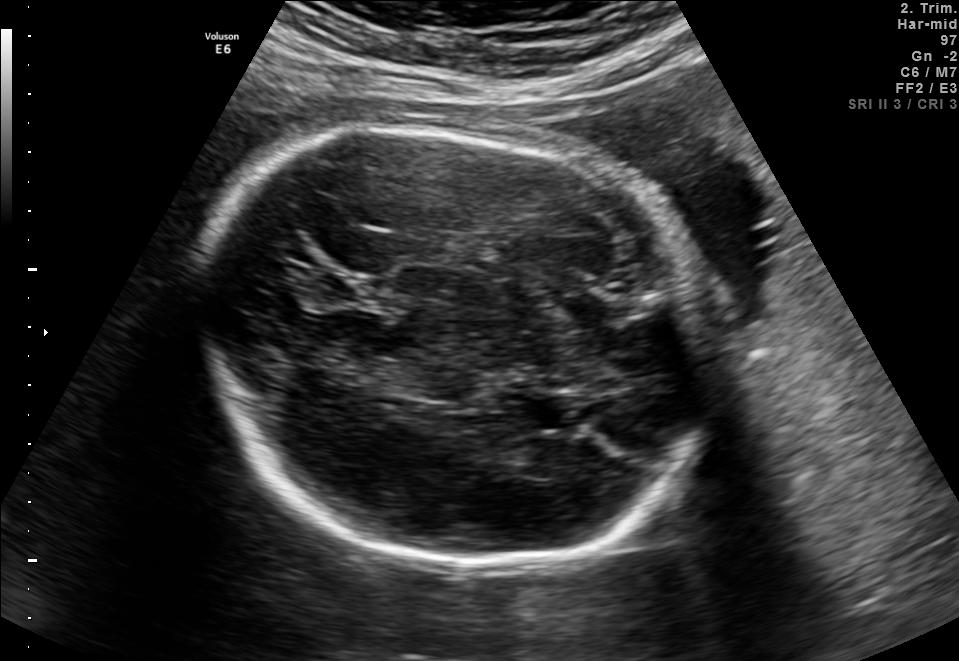
Fetal brain, trans-thalamic plane. Give [x1,y1,x2,y2] bounding boxes for each visible structure among: fetal head, CSP, LV.

Head: [201,121,704,570]